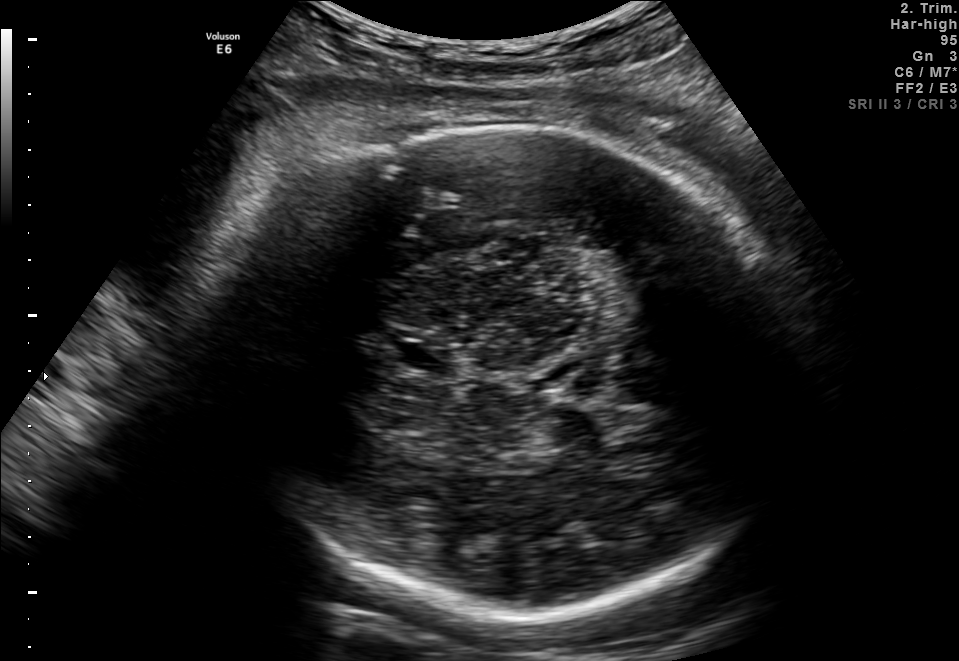
In this fetal brain, trans-thalamic plane, give the bounding box of the fetal head.

[227,129,798,614]